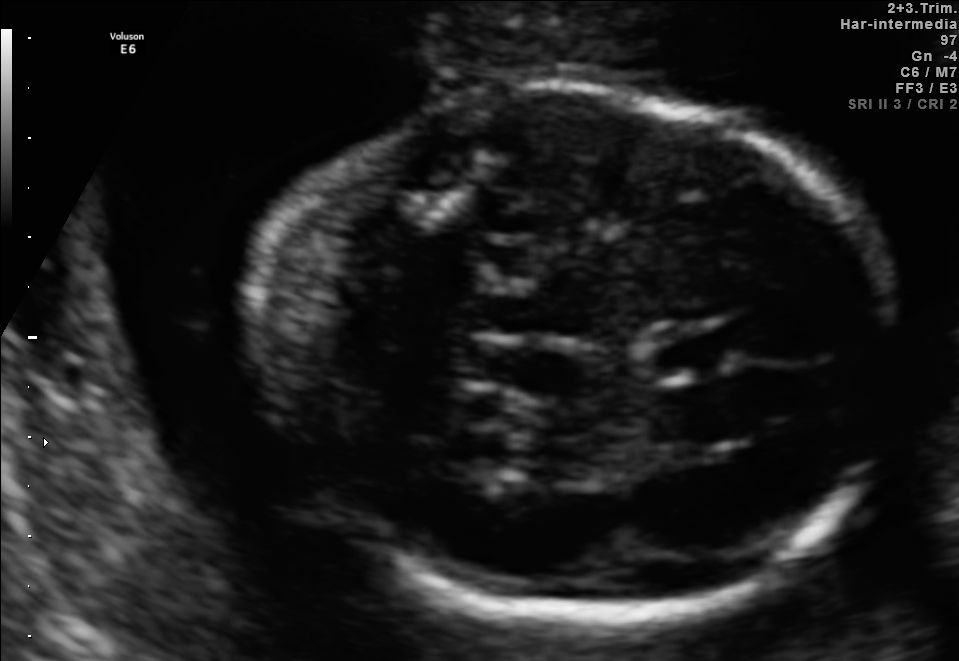
In this fetal brain, trans-thalamic plane, give bounding boxes for the head outline, cavum septum pellucidum (CSP), and lateral ventricle (LV), where visible.

Head: [252,86,893,625]
CSP: [642,316,740,385]